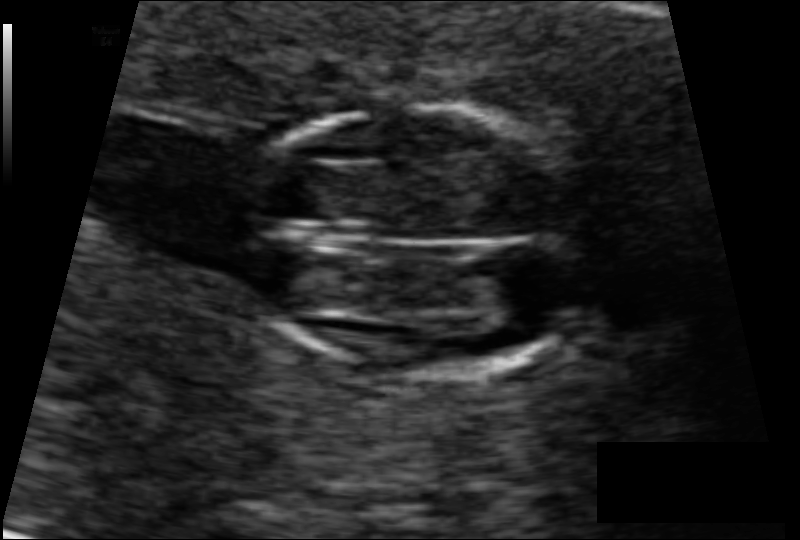
Measure the fetal head circumference shown in this ultrasound image. Image width: 60.3 mm.

Head circumference: 77.6 mm.